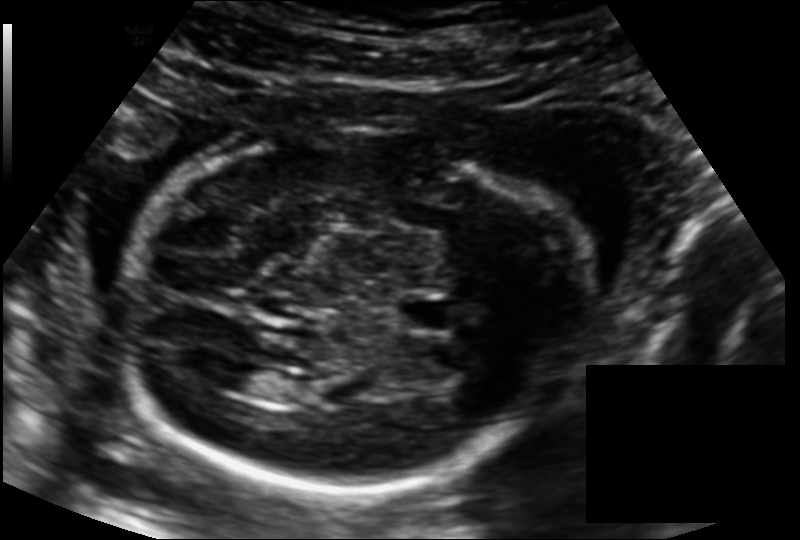
Measure the fetal head circumference shown in this ultrasound image. Image width: 111.3 mm.

Head circumference: 186.9 mm.